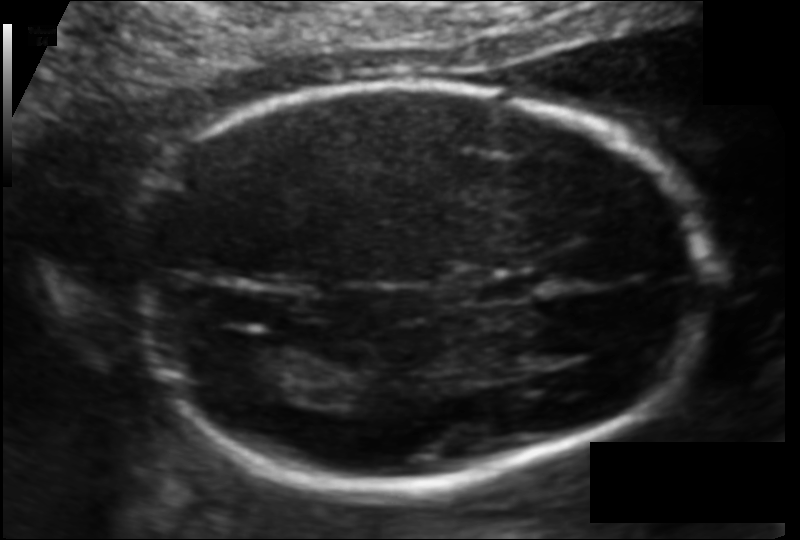
Fetal head ultrasound. Image width: 87.4 mm. Locate the lateral ventricle.

Lateral ventricle: [207,336,308,408]